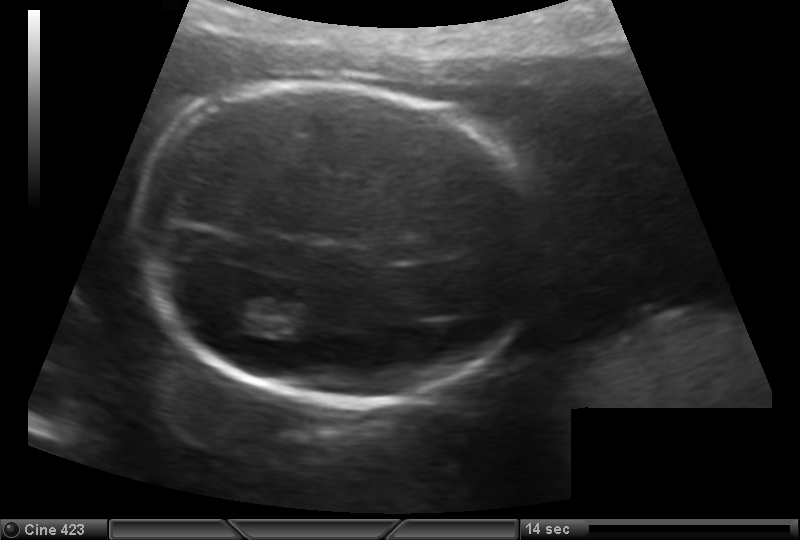
Estimate the fetal head circumference from this 2D ultrasound. Image width: 117.9 mm.

Head circumference: 177.4 mm.